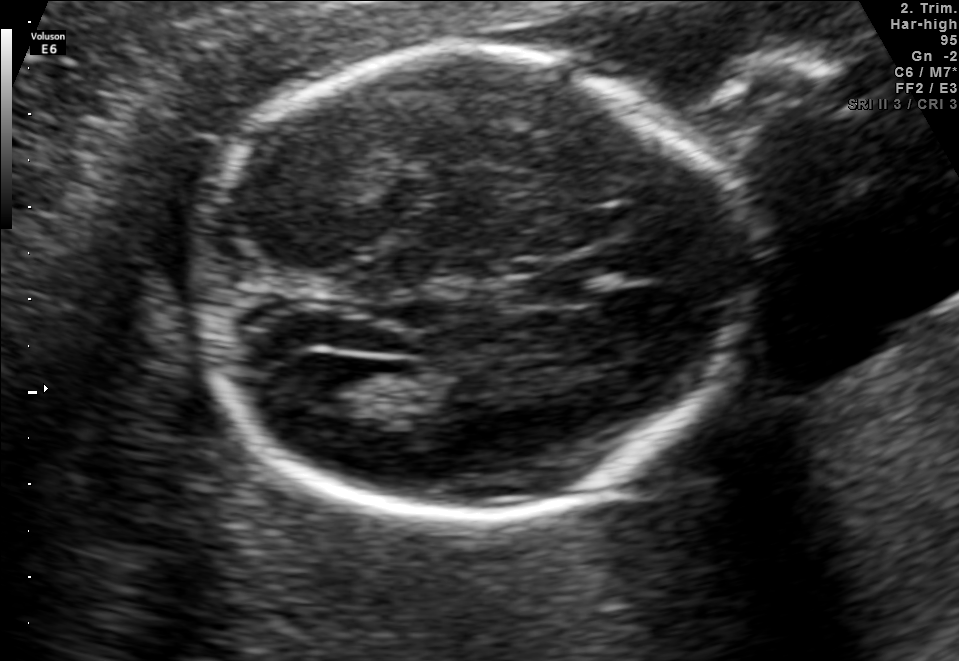
In this fetal brain, trans-ventricular plane, give the bounding box of the fetal head.

[187,38,762,527]